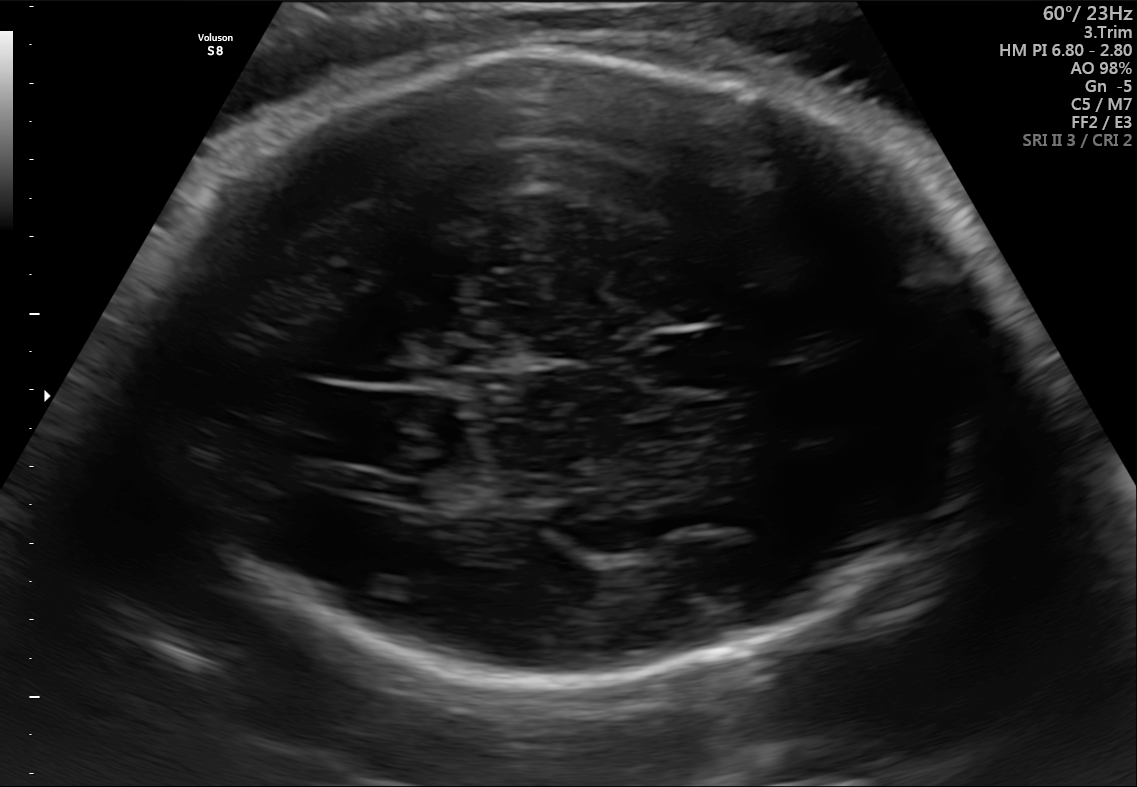
This is a 2D ultrasound frame. Does it show fetal abdomen, fetal brain, fetal femur, fetal thorax, maternal cervix, or other? If it's fetal brain and one of the three standard brain planes (trans-thalamic, trans-cerebellum, trans-ventricular), name which.

Fetal brain (trans-thalamic plane)